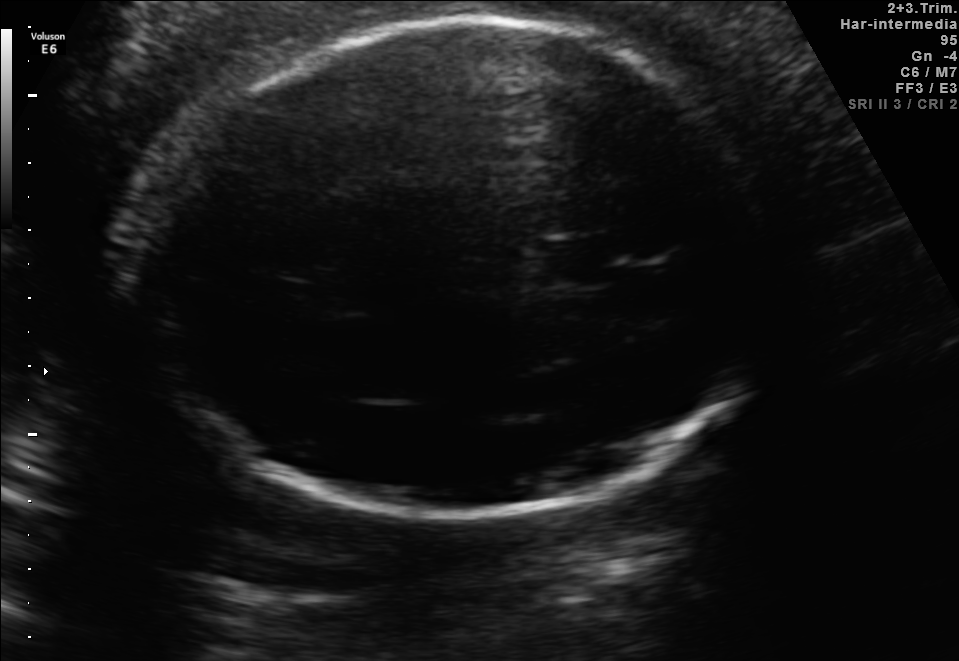
In this fetal brain, trans-thalamic plane, give the bounding box of the cavum septum pellucidum.

[536,237,608,285]